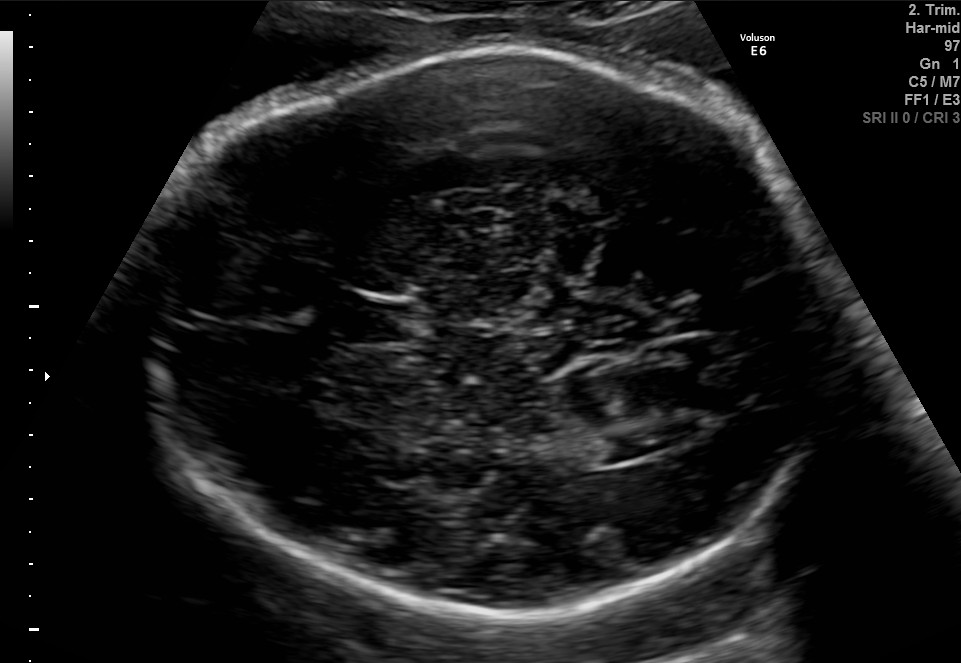
Fetal brain, trans-ventricular plane. Locate the lateral ventricle.

Lateral ventricle: [600,427,664,463]